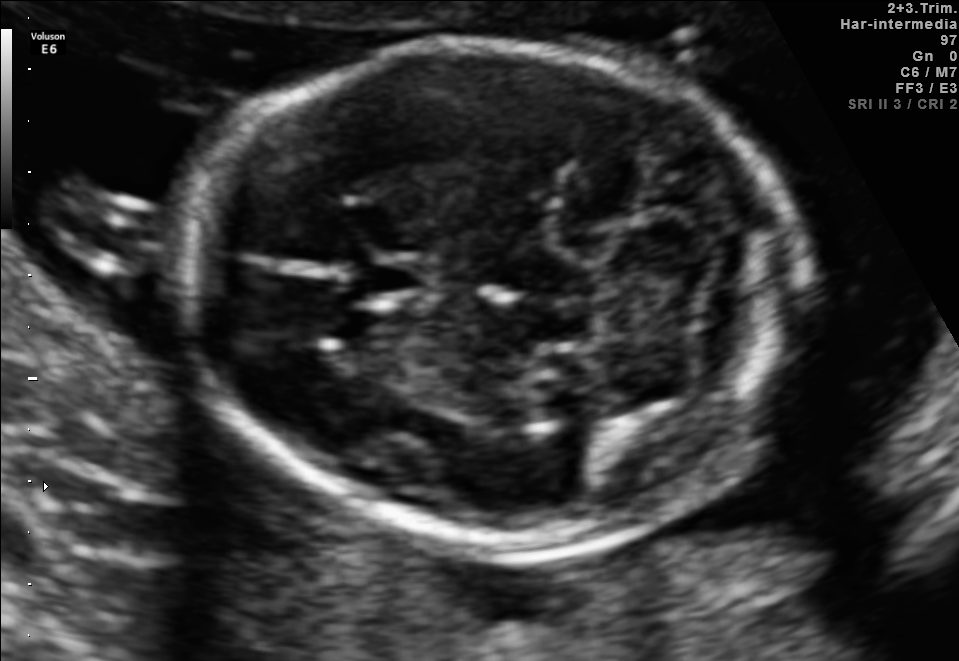
Fetal brain, trans-cerebellum plane. Where is the cavum septum pellucidum?

CSP bounding box: [356,255,437,308]